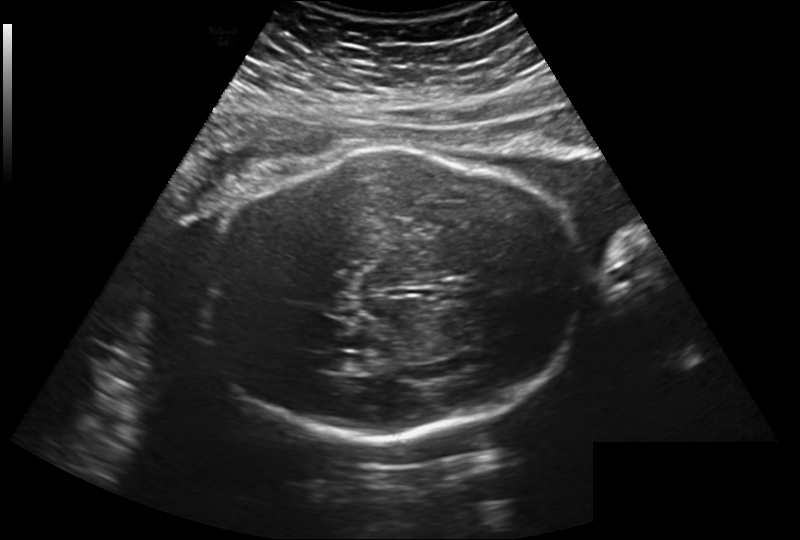
Measure the fetal head circumference shown in this ultrasound image. Image width: 208.3 mm.

Head circumference: 277.6 mm.